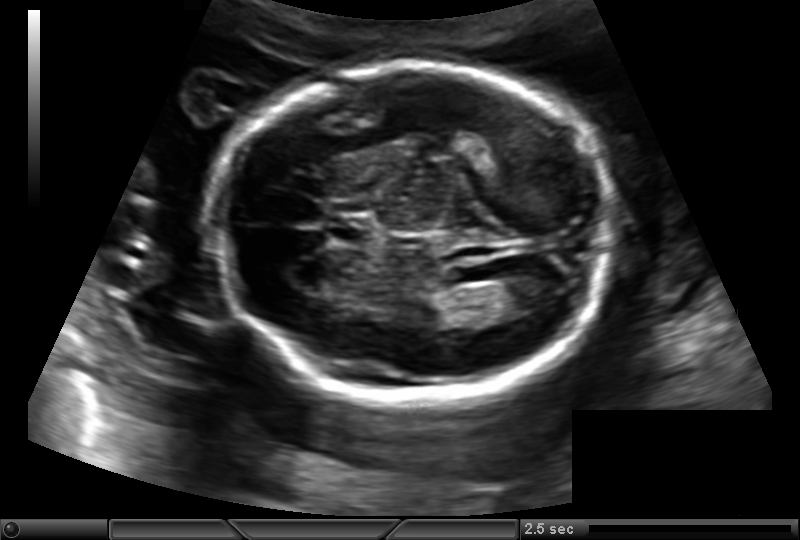
Fetal head ultrasound. Image width: 116.2 mm. Give [x1,y1,x2,y2] bounding boxes for each visible structure among: fetal head, CSP, LV.

Head: [213,65,619,396]
CSP: [327,216,376,246]
Lateral ventricle: [488,271,561,320]